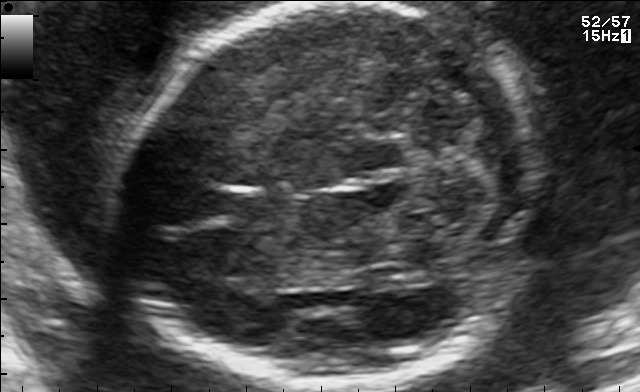
Fetal brain, trans-cerebellum plane. Where is the fetal head?

Head bounding box: [126,2,545,391]